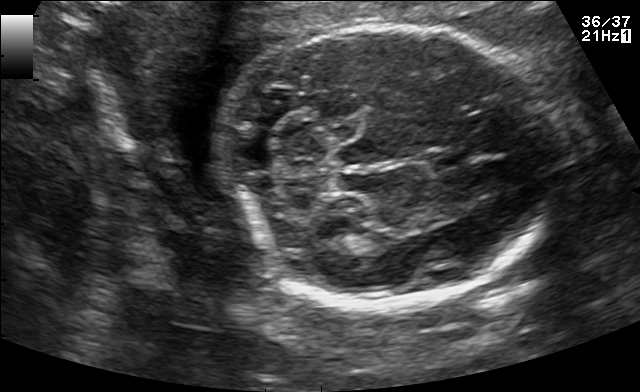
In this fetal brain, trans-cerebellum plane, give bounding boxes for the head outline, cavum septum pellucidum (CSP), and lateral ventricle (LV), where visible.

Head: [220,25,558,305]
CSP: [422,138,479,175]